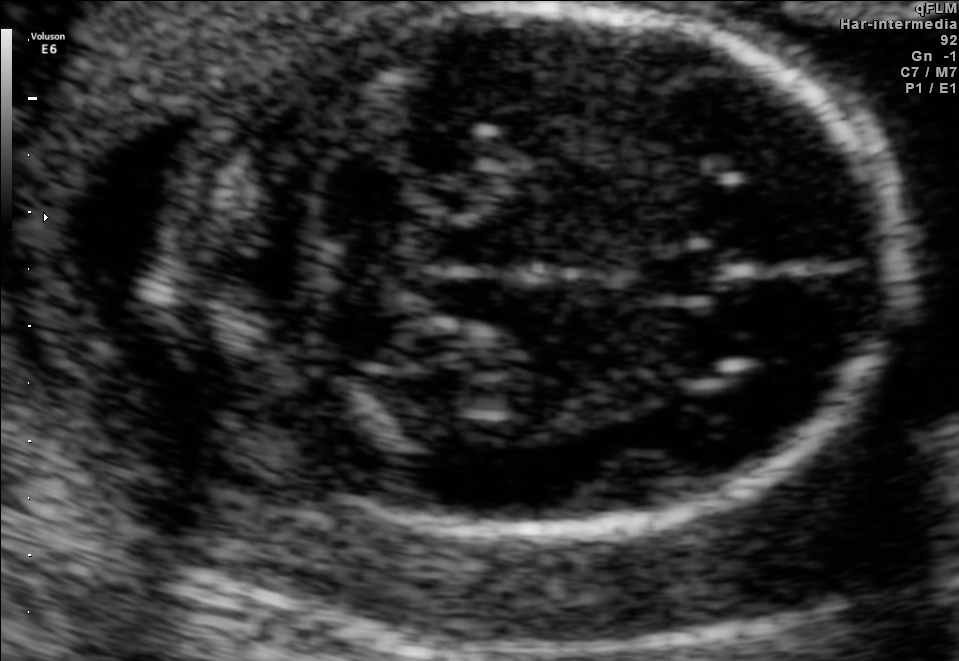
Fetal brain, trans-cerebellum plane. Give [x1,y1,x2,y2] bounding boxes for each visible structure among: fetal head, CSP, LV.

Head: [175,6,896,531]
CSP: [628,243,722,309]